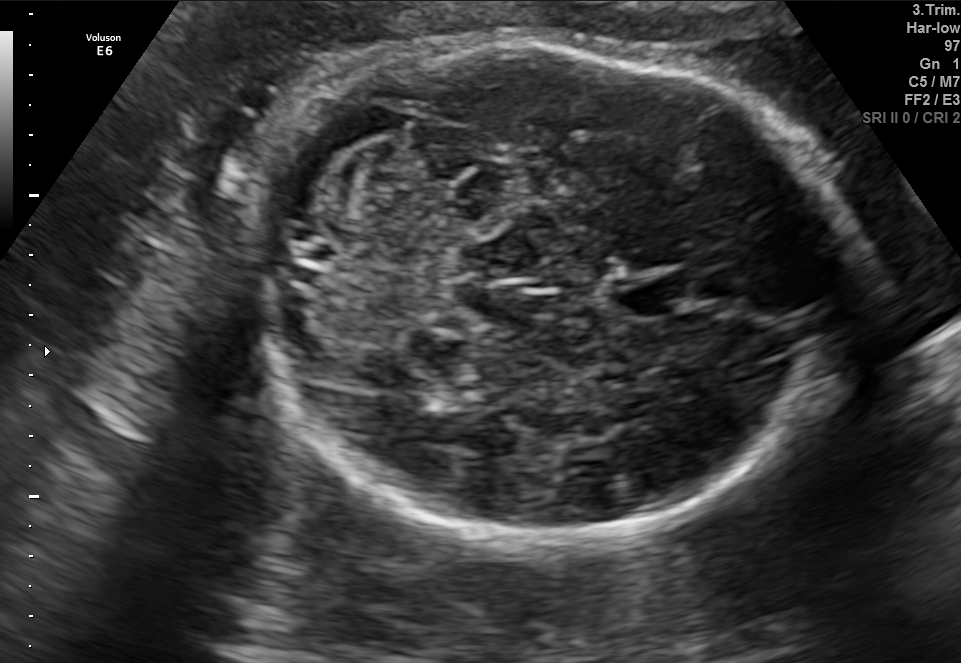
Identify the standard plane in this ultrasound image: fetal abdomen, fetal brain, fetal femur, fetal thorax, maternal cervix, or other. If it's fetal brain and one of the three standard brain planes (trans-thalamic, trans-cerebellum, trans-ventricular), name which.

Fetal brain (trans-cerebellum plane)